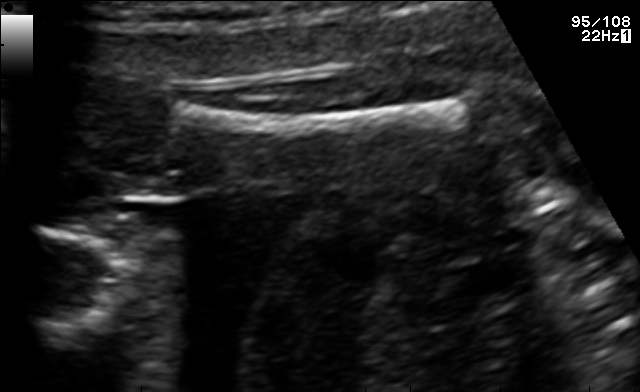
Which standard ultrasound plane is shown: fetal abdomen, fetal brain, fetal femur, fetal thorax, maternal cervix, or other? If it's fetal brain and one of the three standard brain planes (trans-thalamic, trans-cerebellum, trans-ventricular), name which.

Fetal femur